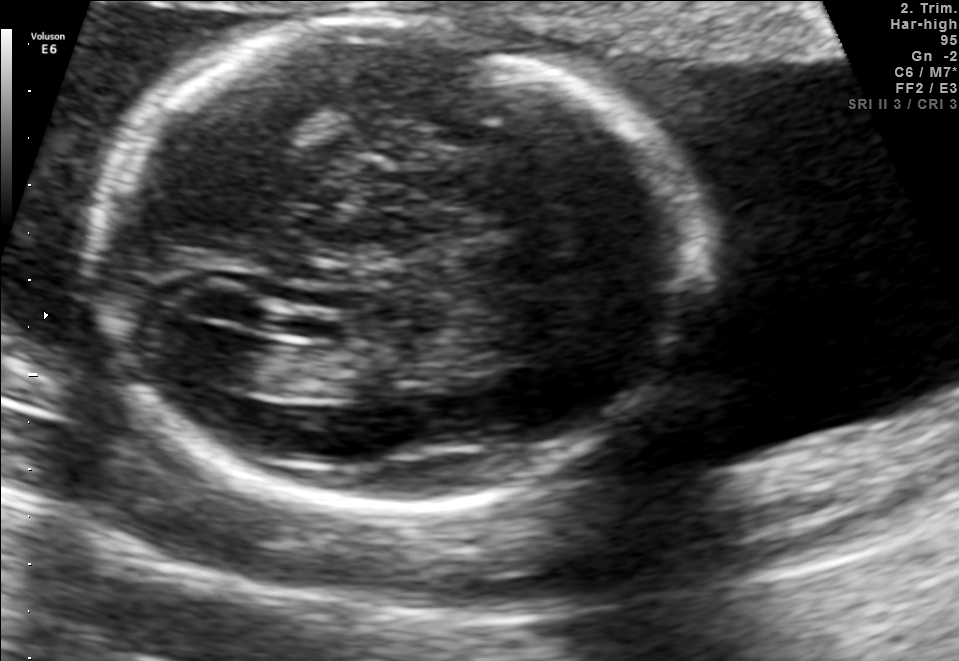
In this fetal brain, trans-ventricular plane, give the bounding box of the lateral ventricle.

[188,323,279,393]